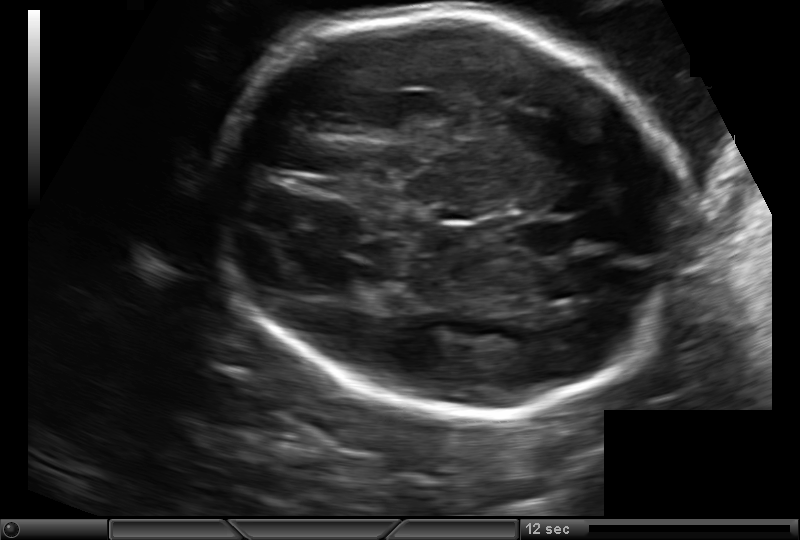
Estimate the fetal head circumference from this 2D ultrasound.

Head circumference: 242.0 mm (image width 137.2 mm).